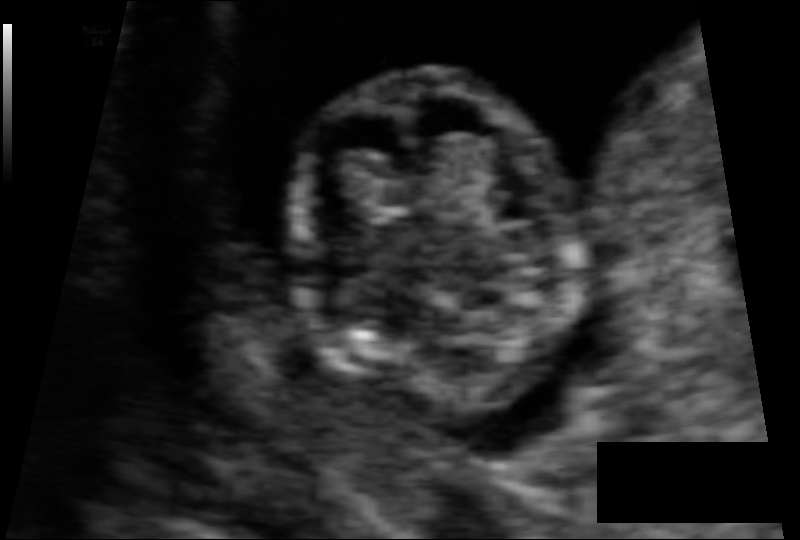
What is the fetal head circumference? Image width is 52.5 mm.

67.8 mm